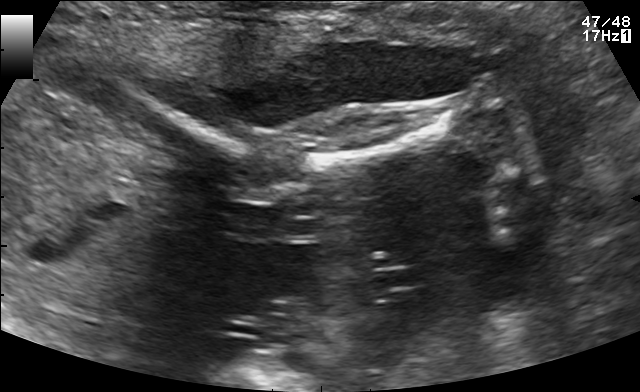
Identify the standard plane in this ultrasound image: fetal abdomen, fetal brain, fetal femur, fetal thorax, maternal cervix, or other. If it's fetal brain and one of the three standard brain planes (trans-thalamic, trans-cerebellum, trans-ventricular), name which.

Other